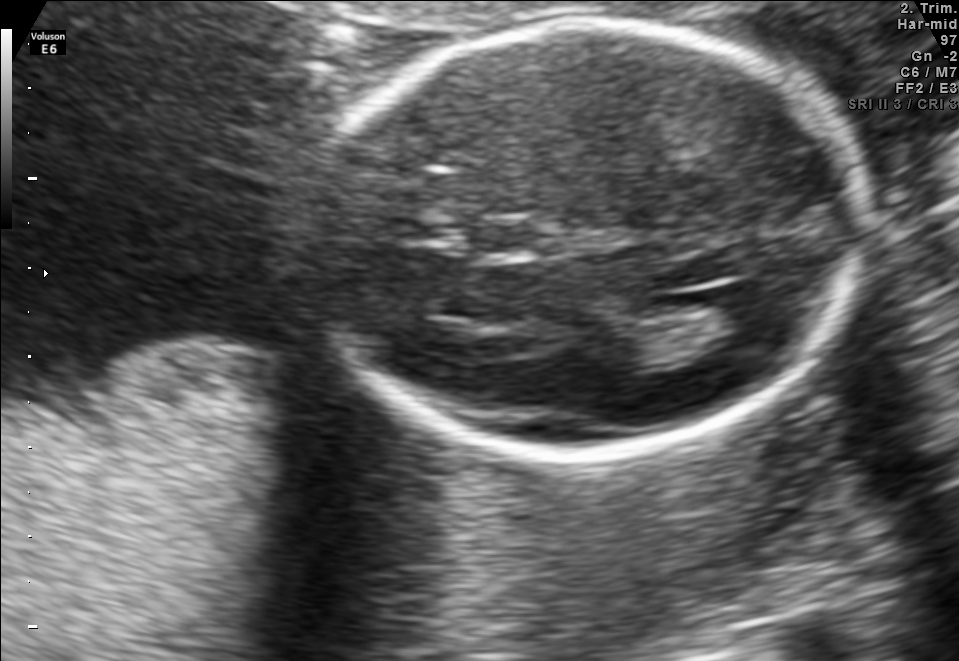
Fetal brain, trans-ventricular plane. Locate the fetal head.

Head: [305,15,874,462]